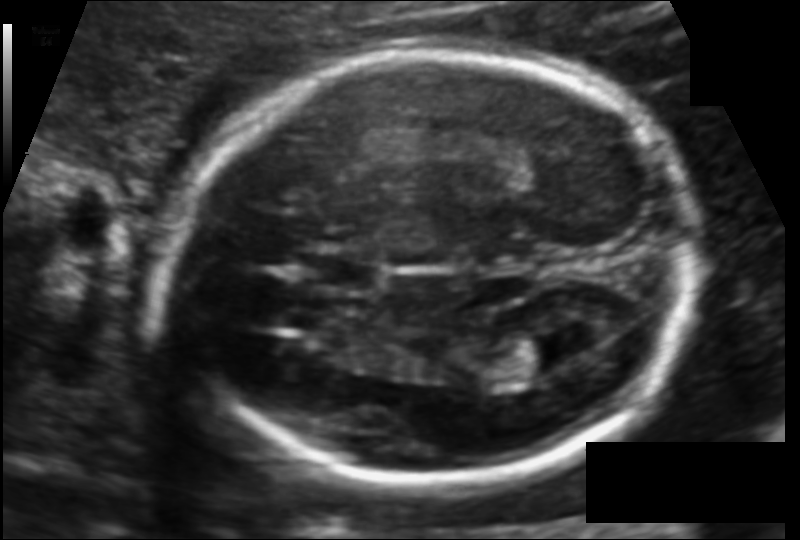
In this fetal head ultrasound, give the bounding box of the cavum septum pellucidum. Image width: 90.0 mm.

[298,250,386,294]